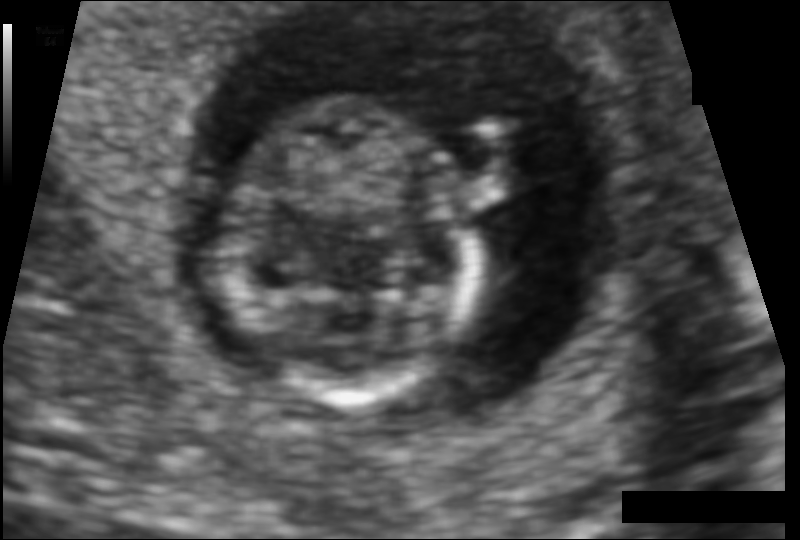
Fetal head ultrasound. Image width: 63.9 mm. Locate the fetal head.

Head: [221,98,475,401]